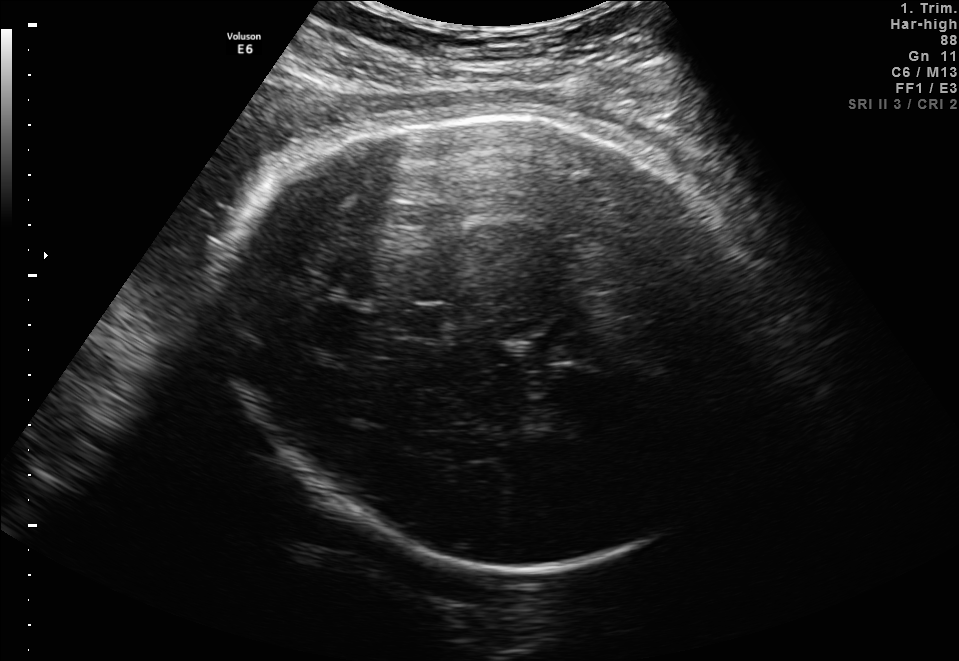
In this fetal brain, trans-thalamic plane, give the bounding box of the cavum septum pellucidum.

[401,305,459,340]